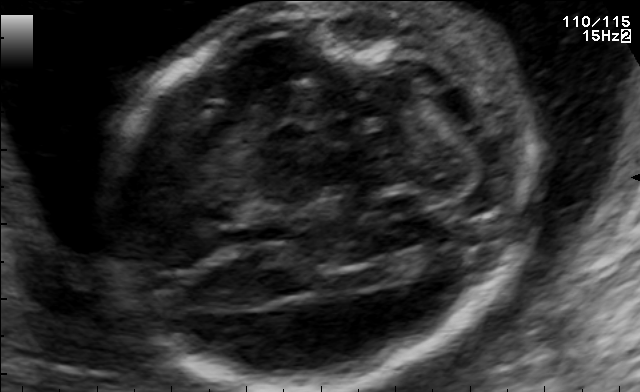
Fetal brain, trans-cerebellum plane. Locate the fetal head.

Head: [105,4,521,391]